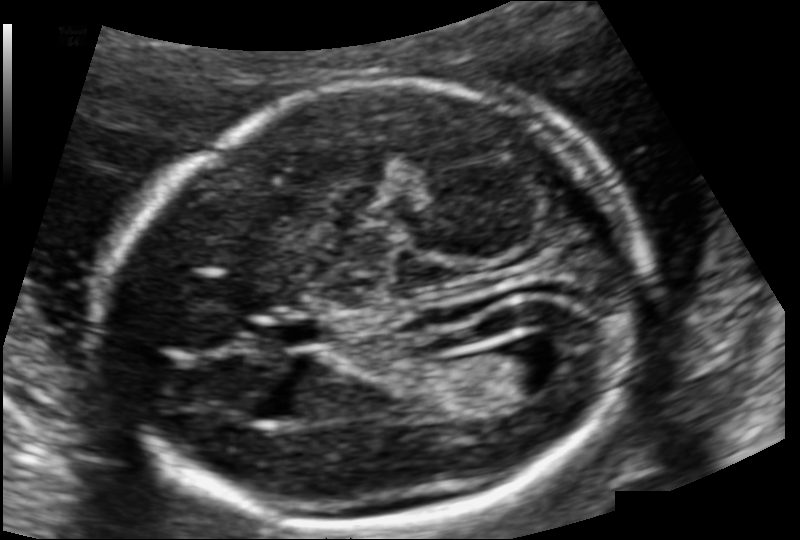
In this fetal head ultrasound, give the bounding box of the fetal head. Image width: 89.0 mm.

[111,83,641,530]